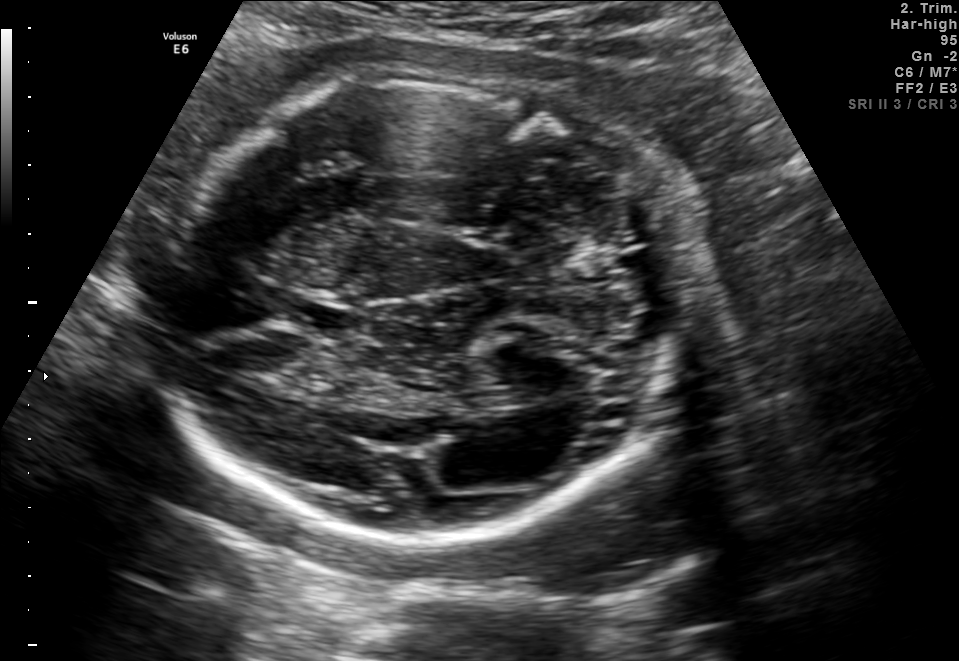
In this fetal brain, trans-thalamic plane, give bounding boxes for the head outline, cavum septum pellucidum (CSP), and lateral ventricle (LV), where visible.

Head: [156,73,679,538]
CSP: [290,300,359,341]
Lateral ventricle: [459,387,529,408]